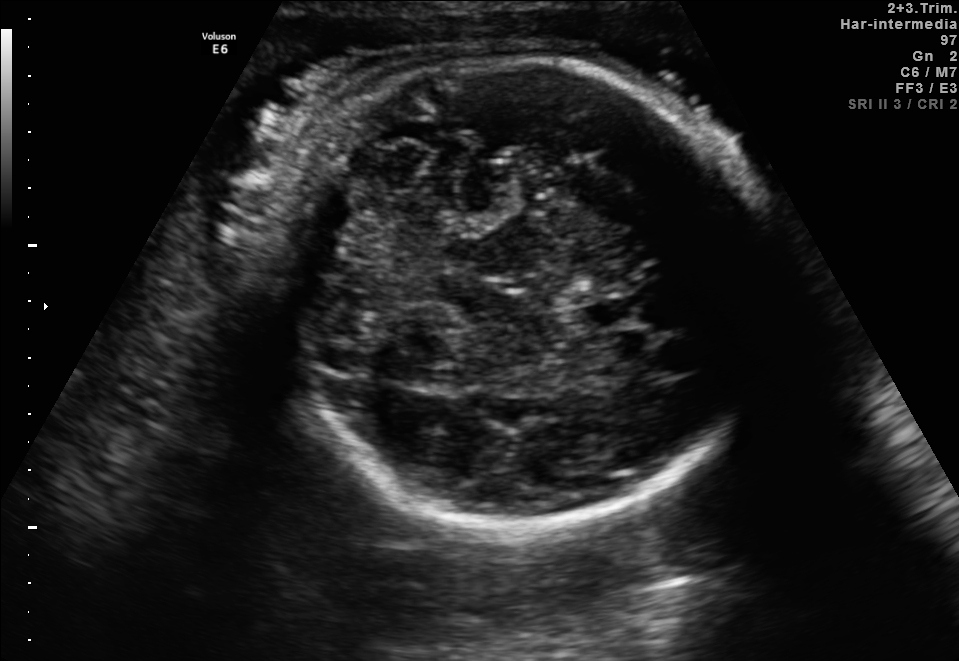
Which standard ultrasound plane is shown: fetal abdomen, fetal brain, fetal femur, fetal thorax, maternal cervix, or other? If it's fetal brain and one of the three standard brain planes (trans-thalamic, trans-cerebellum, trans-ventricular), name which.

Fetal brain (trans-cerebellum plane)